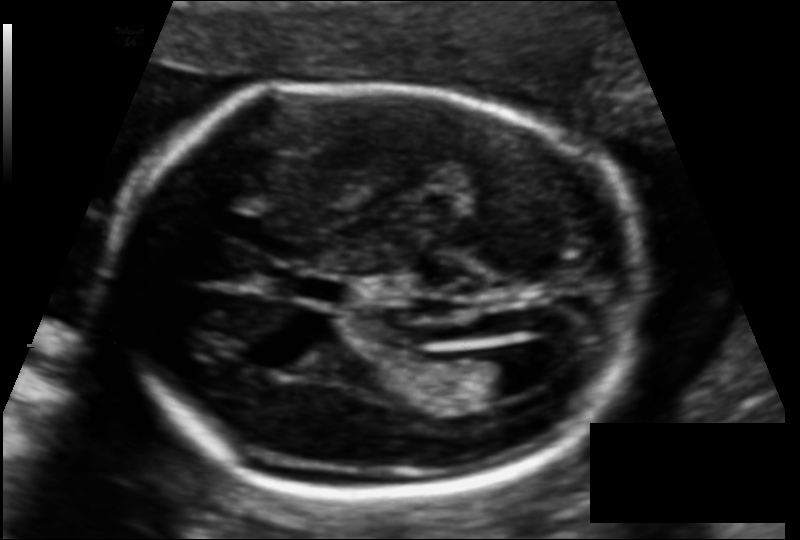
In this fetal head ultrasound, give the bounding box of the lateral ventricle. Image width: 92.4 mm.

[451,347,537,406]